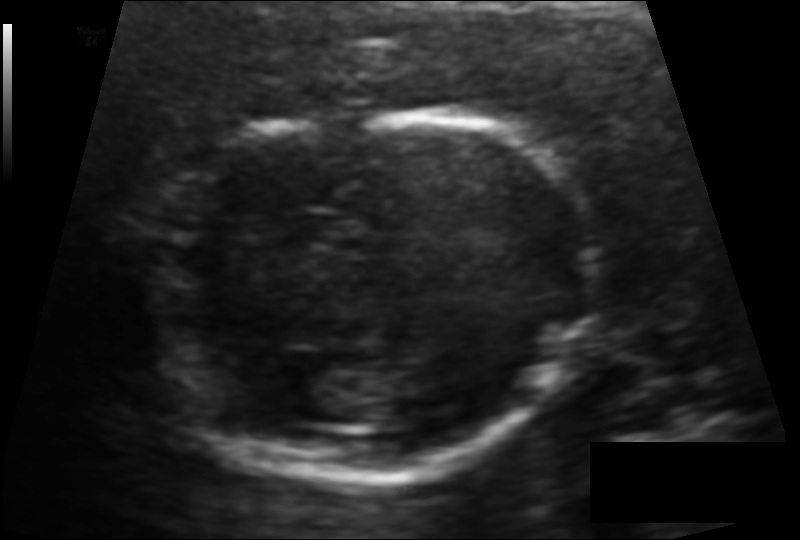
Fetal head ultrasound. Image width: 81.2 mm. Locate the fetal head.

Head: [148,111,601,478]